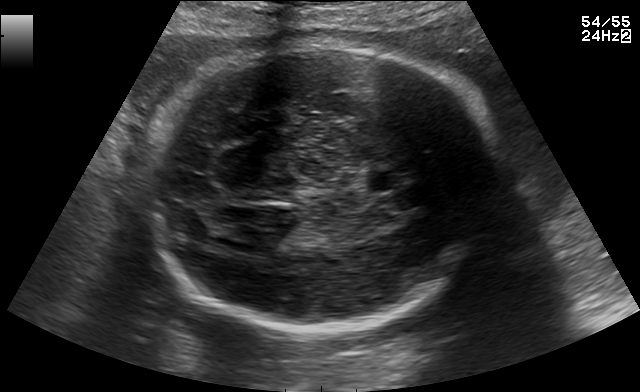
Fetal brain, trans-thalamic plane. Where is the cavum septum pellucidum?

CSP bounding box: [365,166,407,194]